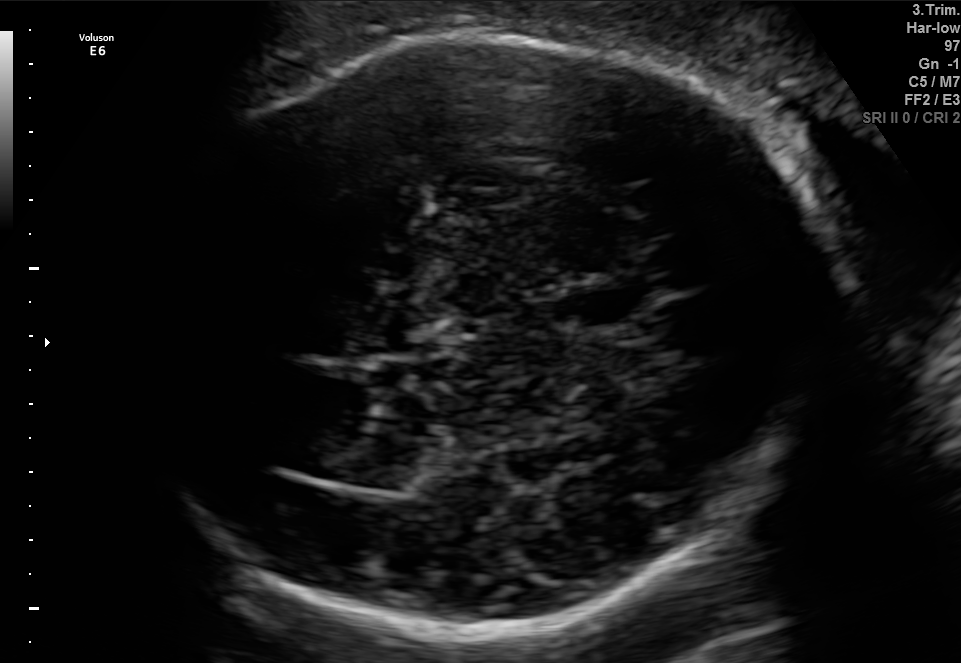
Fetal brain, trans-thalamic plane. Locate the cavum septum pellucidum.

CSP: [549,273,655,336]